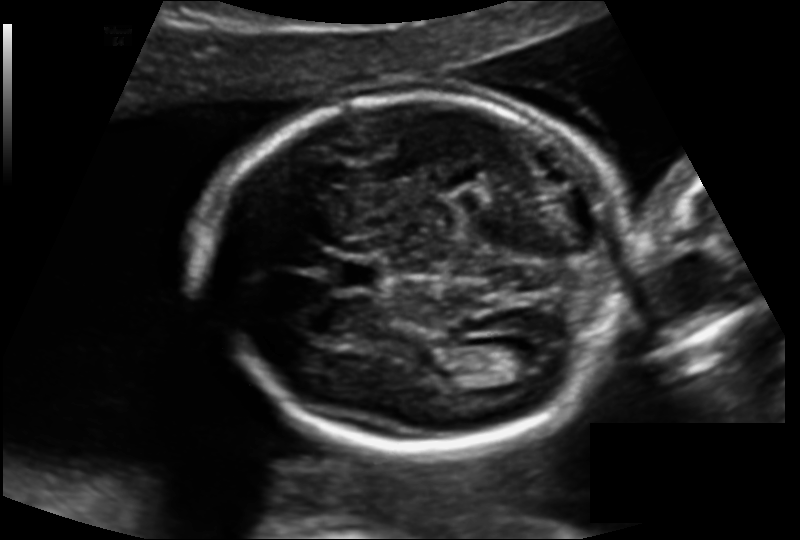
What is the fetal head circumference? Image width is 110.2 mm.

174.0 mm